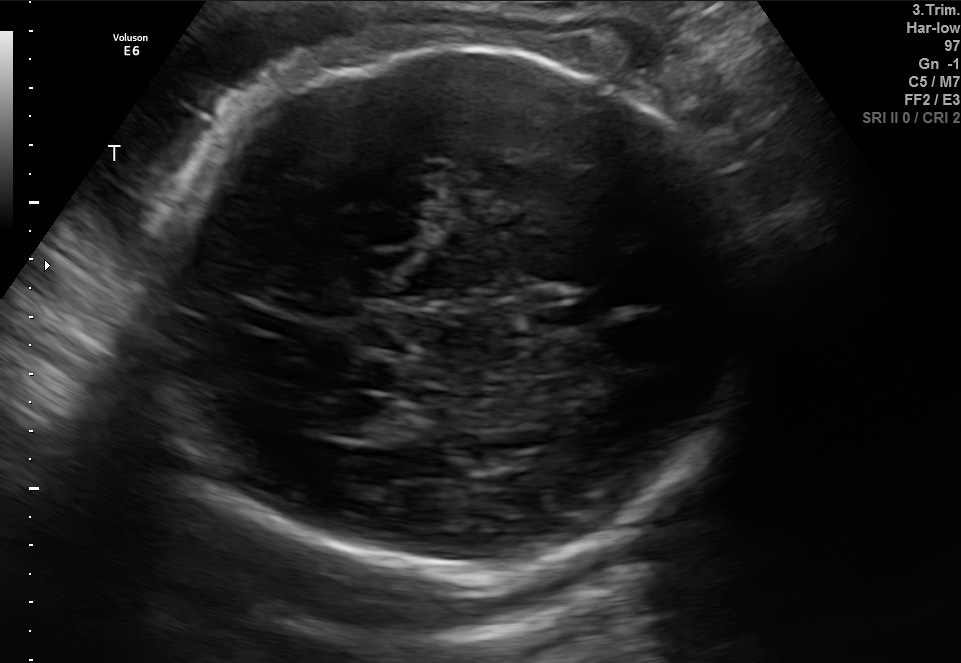
Fetal brain, trans-thalamic plane. Give [x1,y1,x2,y2] bounding boxes for each visible structure among: fetal head, CSP, LV.

Head: [168,43,751,594]